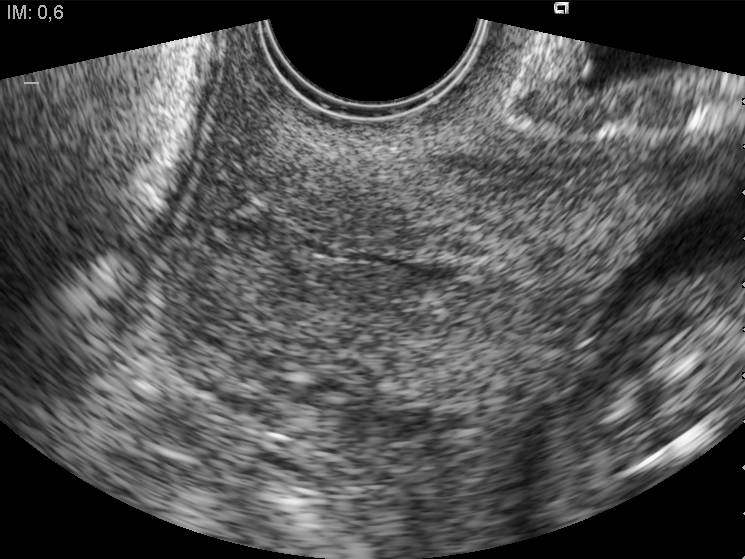
Classify this ultrasound image as one of these — fetal abdomen, fetal brain, fetal femur, fetal thorax, maternal cervix, or other. If it's fetal brain and one of the three standard brain planes (trans-thalamic, trans-cerebellum, trans-ventricular), name which.

Maternal cervix